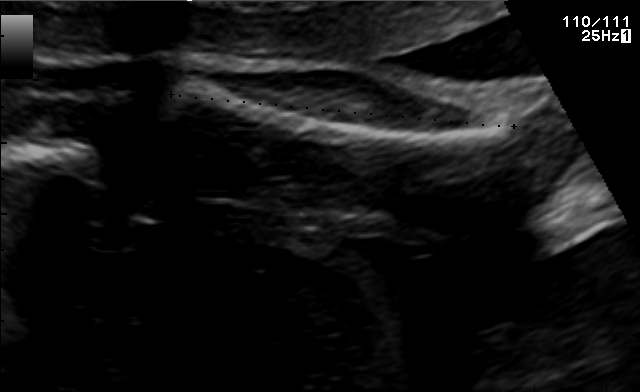
This is a 2D ultrasound frame. Does it show fetal abdomen, fetal brain, fetal femur, fetal thorax, maternal cervix, or other? If it's fetal brain and one of the three standard brain planes (trans-thalamic, trans-cerebellum, trans-ventricular), name which.

Other